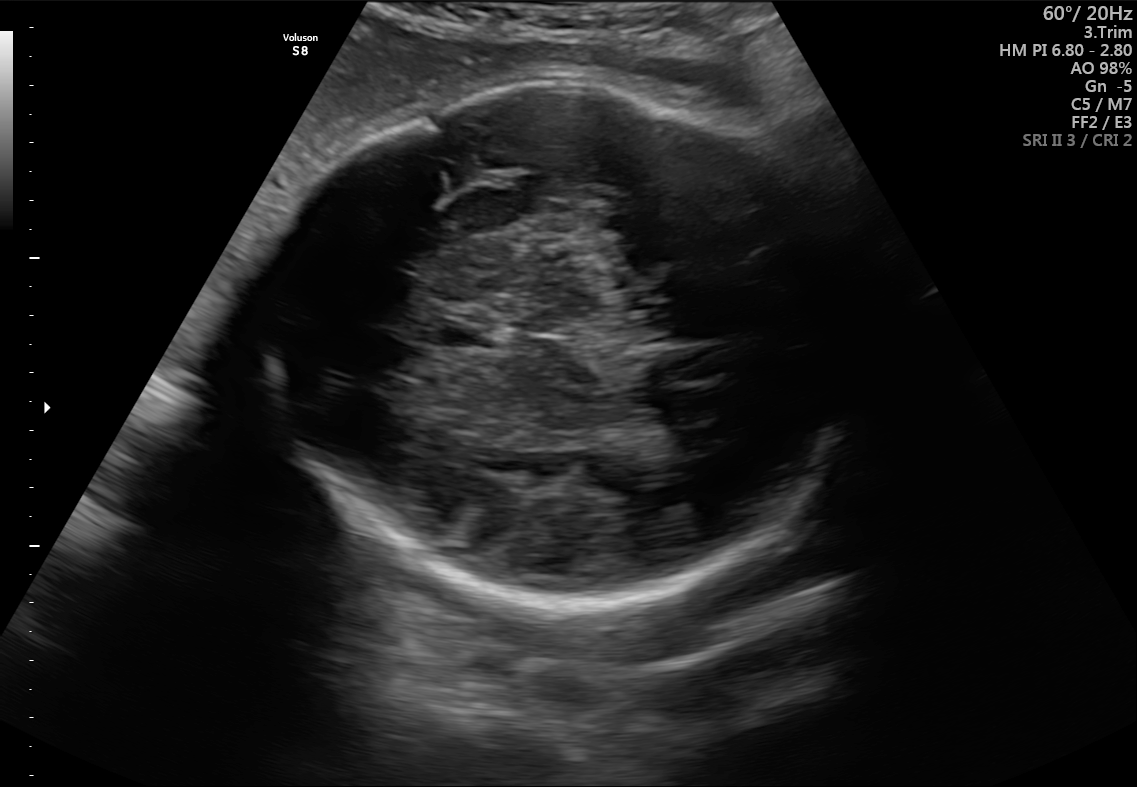
Fetal brain, trans-thalamic plane. Give [x1,y1,x2,y2] bounding boxes for each visible structure among: fetal head, CSP, LV.

Head: [257,77,870,612]
CSP: [434,313,496,349]